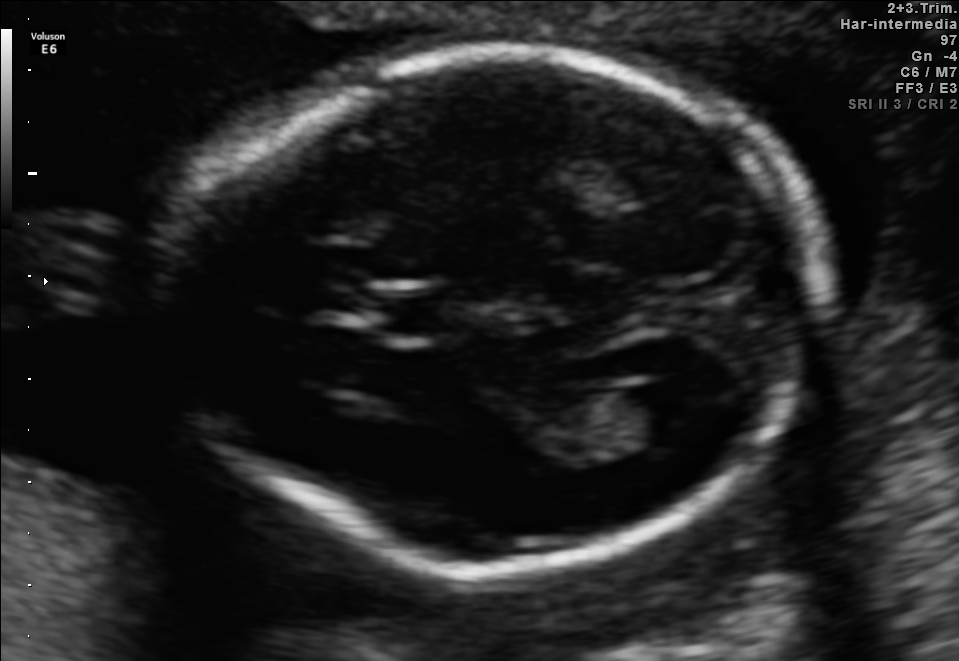
Fetal brain, trans-ventricular plane. Locate the fetal head.

Head: [149,37,840,588]